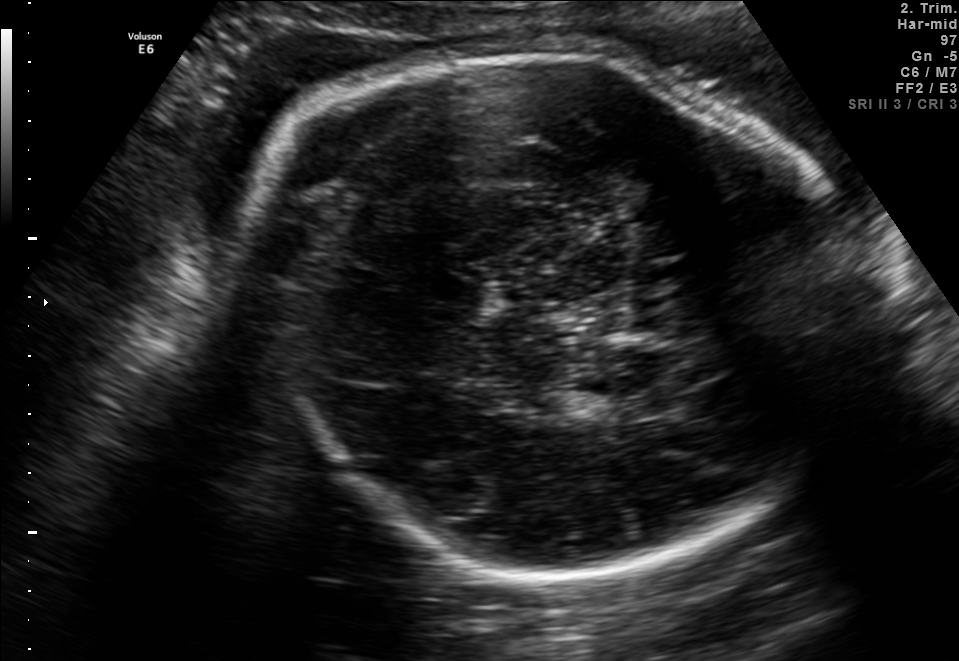
Fetal brain, trans-thalamic plane. Locate the fetal head and, if visible, the cavum septum pellucidum (CSP) and lateral ventricle (LV). Give bounding boxes as [x1,y1,x2,y2].

Head: [247,45,830,576]